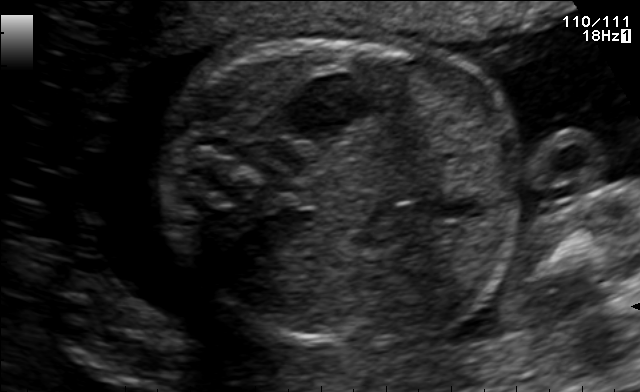
Identify the standard plane in this ultrasound image: fetal abdomen, fetal brain, fetal femur, fetal thorax, maternal cervix, or other. If it's fetal brain and one of the three standard brain planes (trans-thalamic, trans-cerebellum, trans-ventricular), name which.

Fetal abdomen